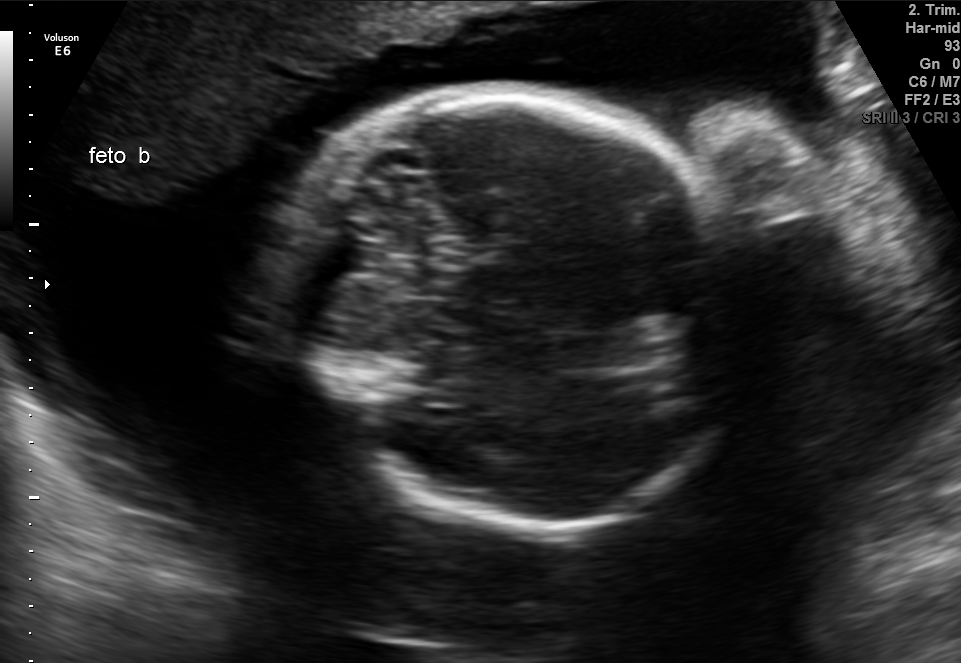
Fetal brain, trans-cerebellum plane. Where is the fetal head?

Head bounding box: [286,88,750,527]